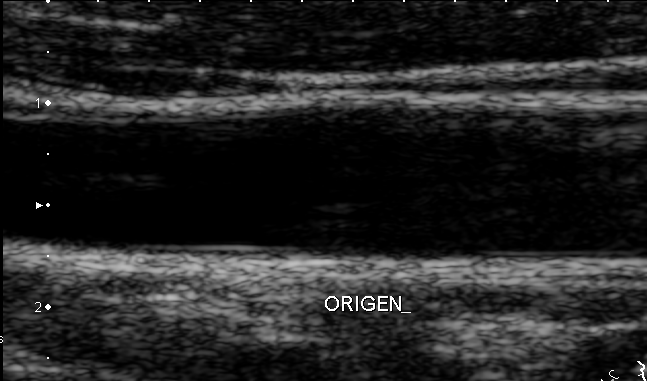
This is a 2D ultrasound frame. Does it show fetal abdomen, fetal brain, fetal femur, fetal thorax, maternal cervix, or other? If it's fetal brain and one of the three standard brain planes (trans-thalamic, trans-cerebellum, trans-ventricular), name which.

Other